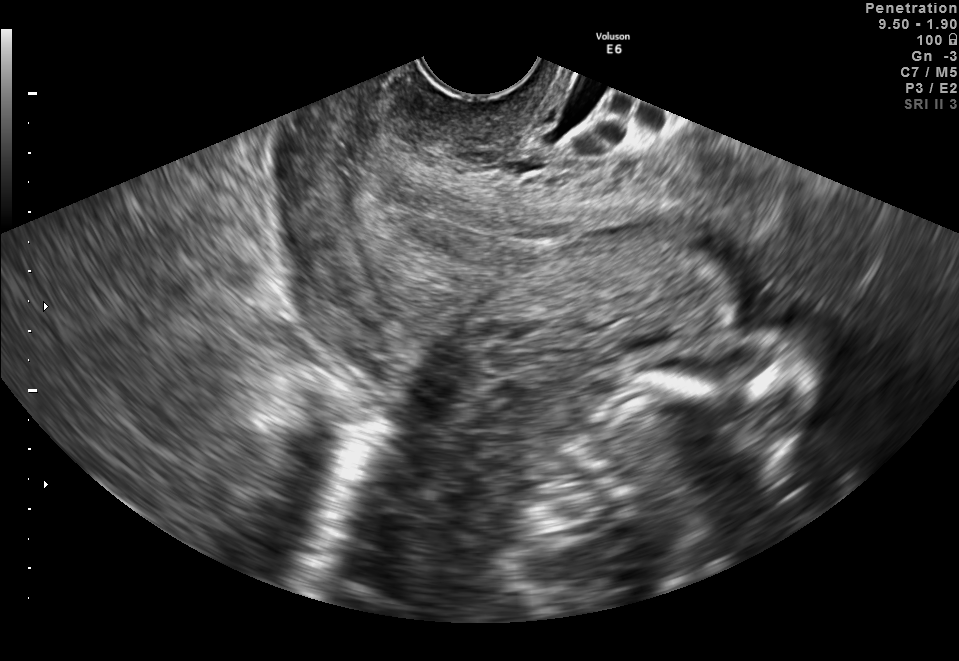
Identify the standard plane in this ultrasound image: fetal abdomen, fetal brain, fetal femur, fetal thorax, maternal cervix, or other. If it's fetal brain and one of the three standard brain planes (trans-thalamic, trans-cerebellum, trans-ventricular), name which.

Maternal cervix